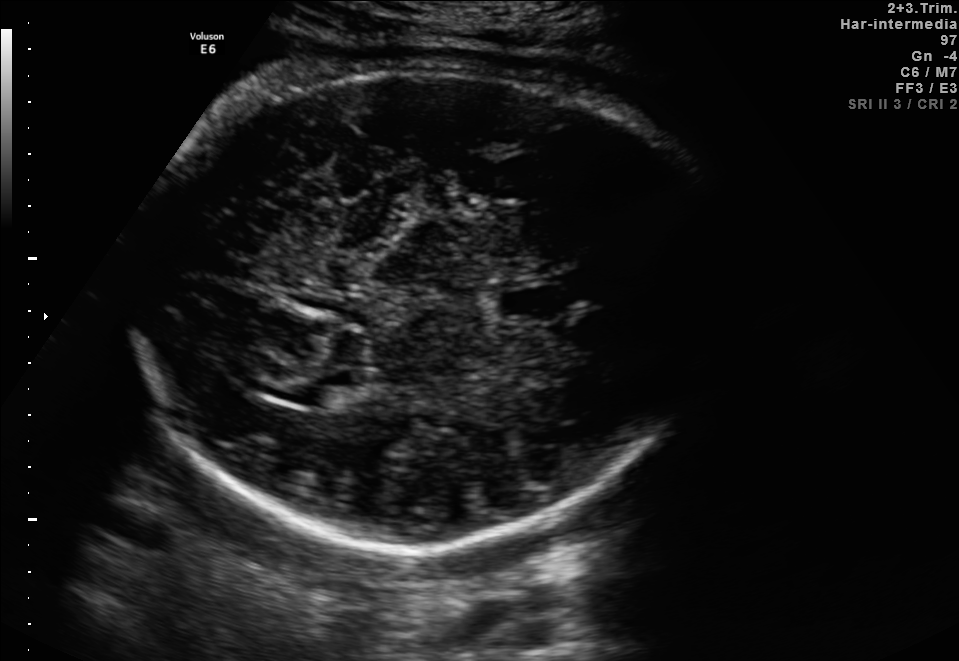
Fetal brain, trans-thalamic plane. Where is the fetal head?

Head bounding box: [129,63,720,546]